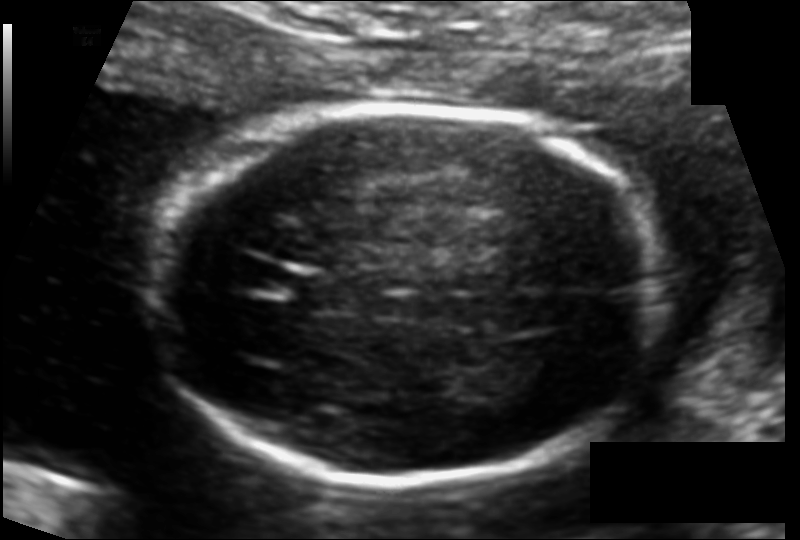
Measure the fetal head circumference shown in this ultrasound image. Image width: 92.3 mm.

Head circumference: 166.9 mm.